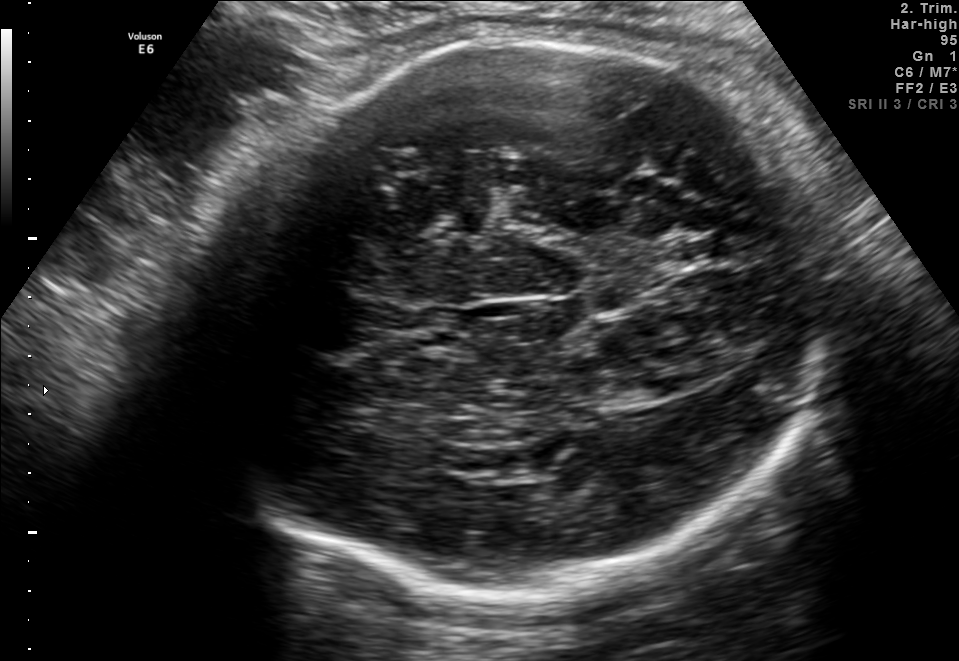
In this fetal brain, trans-thalamic plane, give the bounding box of the fetal head.

[181,37,816,602]